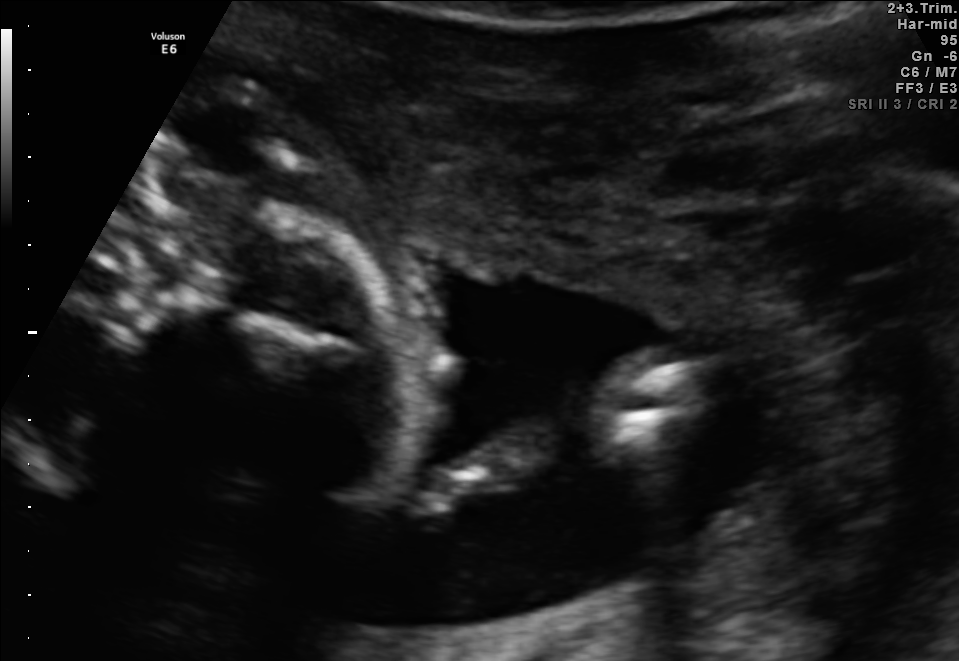
This is a 2D ultrasound frame. Does it show fetal abdomen, fetal brain, fetal femur, fetal thorax, maternal cervix, or other? If it's fetal brain and one of the three standard brain planes (trans-thalamic, trans-cerebellum, trans-ventricular), name which.

Other